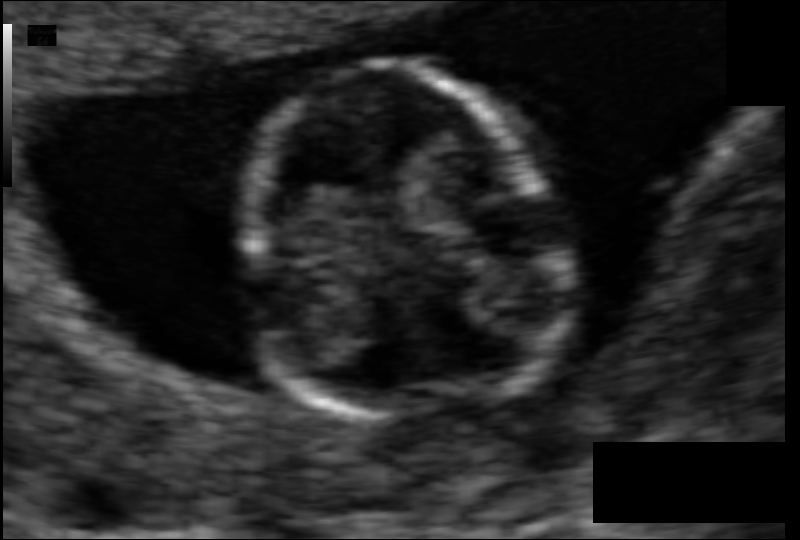
Estimate the fetal head circumference from this 2D ultrasound. Image width: 49.5 mm.

Head circumference: 72.0 mm.